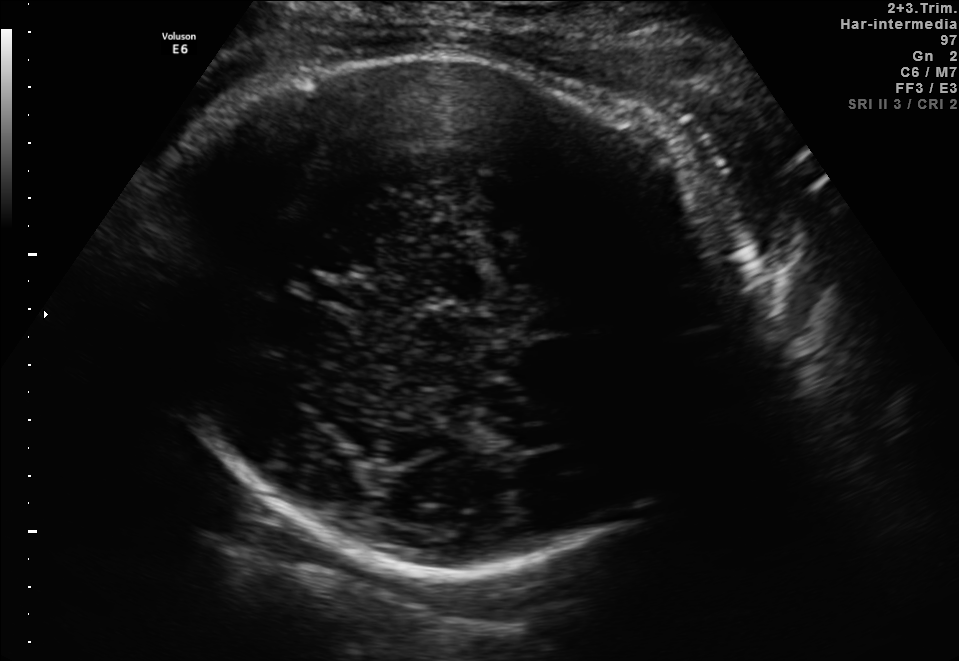
Fetal brain, trans-thalamic plane. Locate the fetal head.

Head: [145,59,734,570]